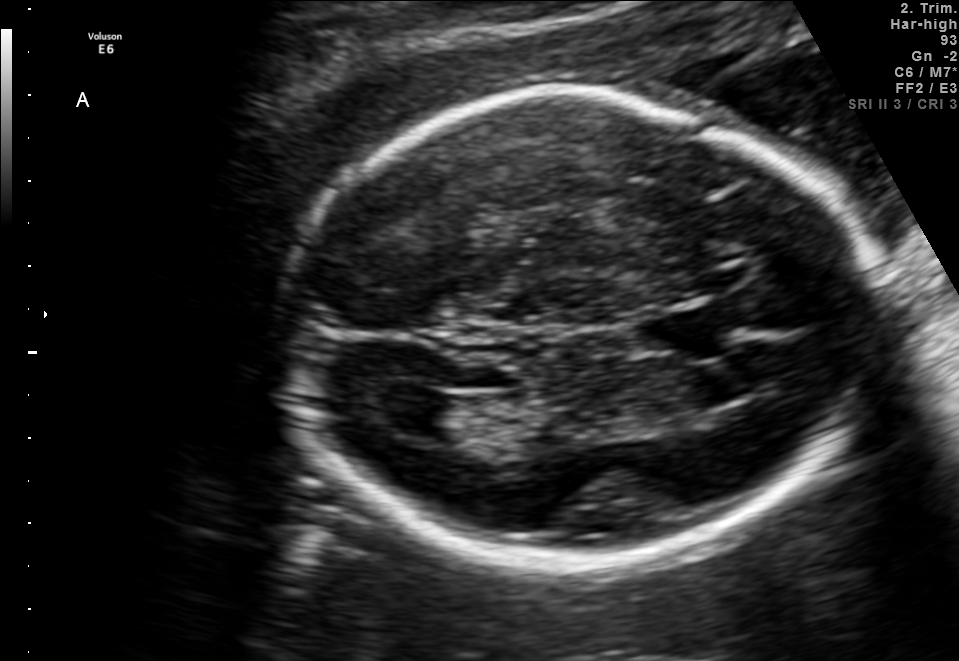
In this fetal brain, trans-ventricular plane, give the bounding box of the fetal head.

[271,82,896,581]